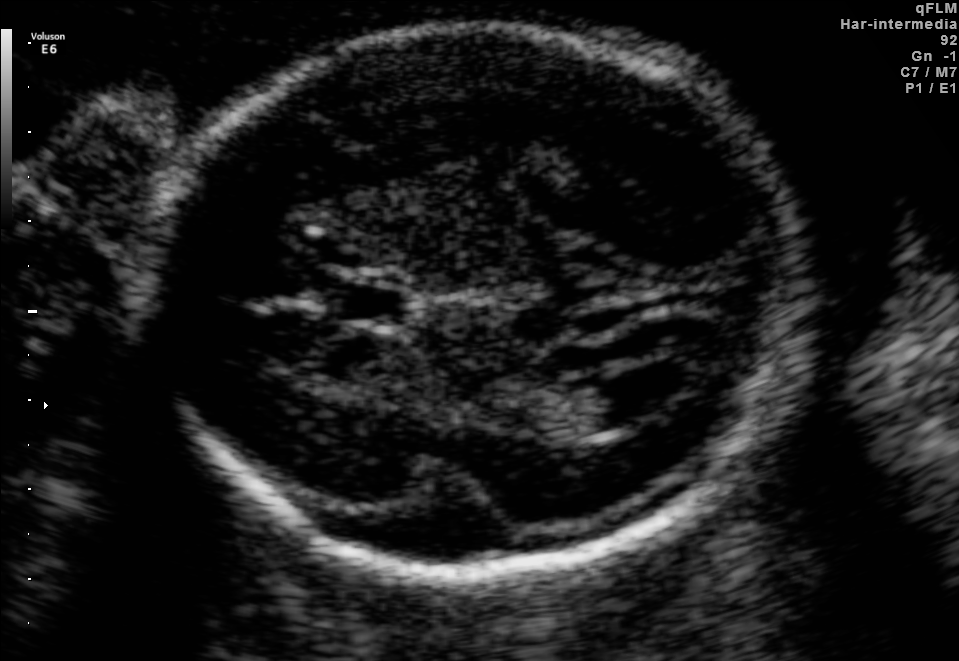
Fetal brain, trans-ventricular plane. Locate the lateral ventricle.

Lateral ventricle: [567,357,676,438]